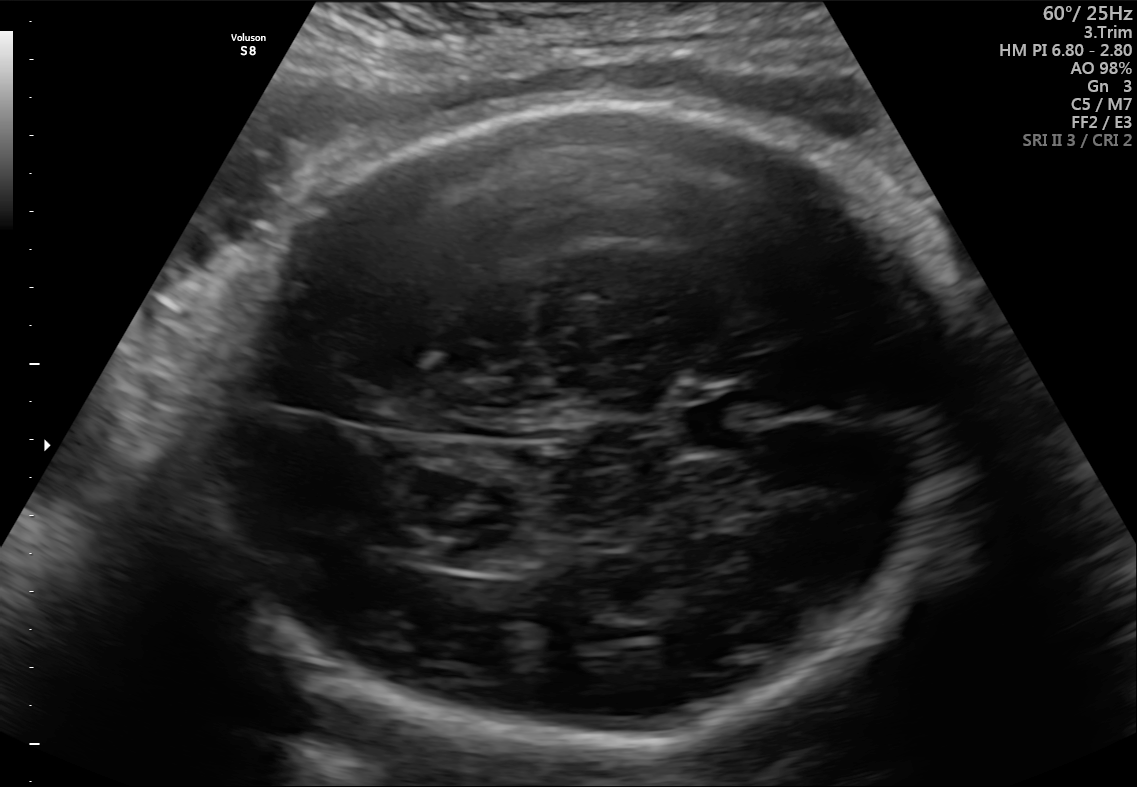
Which standard ultrasound plane is shown: fetal abdomen, fetal brain, fetal femur, fetal thorax, maternal cervix, or other? If it's fetal brain and one of the three standard brain planes (trans-thalamic, trans-cerebellum, trans-ventricular), name which.

Fetal brain (trans-thalamic plane)